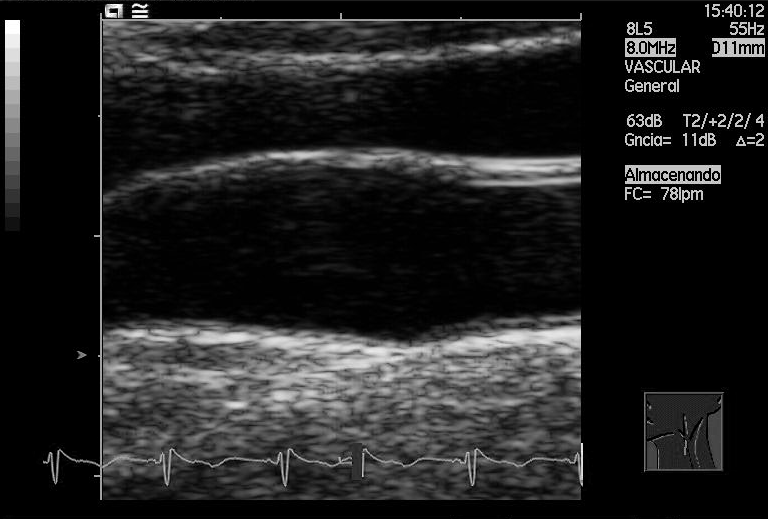
This is a 2D ultrasound frame. Does it show fetal abdomen, fetal brain, fetal femur, fetal thorax, maternal cervix, or other? If it's fetal brain and one of the three standard brain planes (trans-thalamic, trans-cerebellum, trans-ventricular), name which.

Other